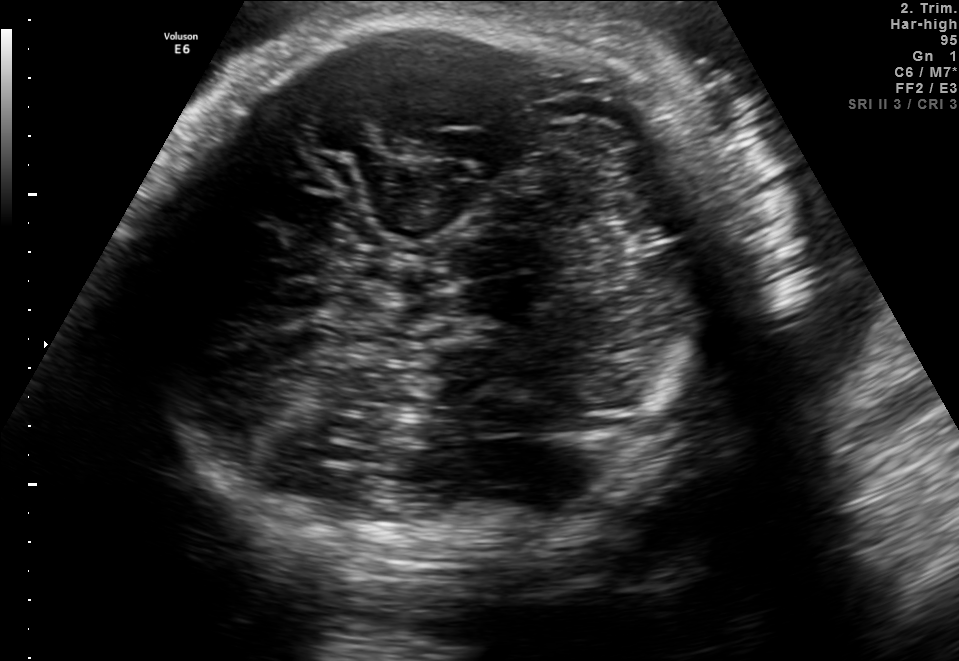
Fetal brain, trans-thalamic plane. Locate the fetal head.

Head: [133,15,742,570]